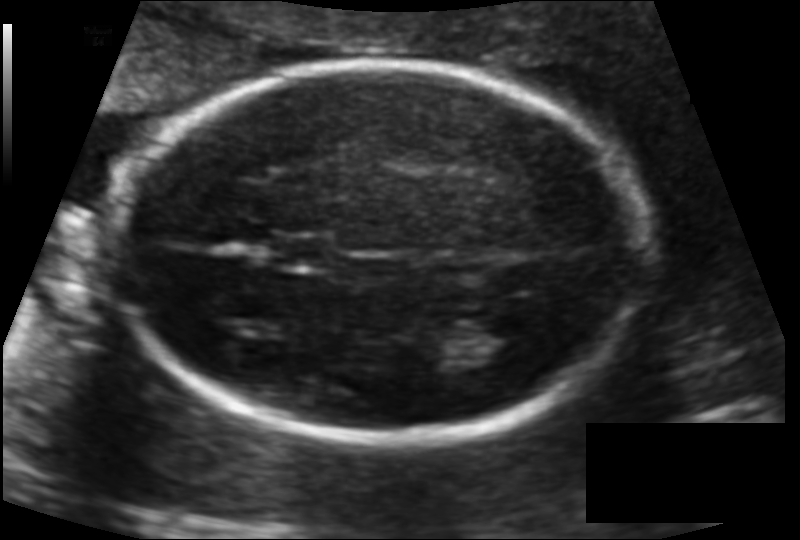
Estimate the fetal head circumference from this 2D ultrasound. Image width: 91.7 mm.

Head circumference: 167.2 mm.